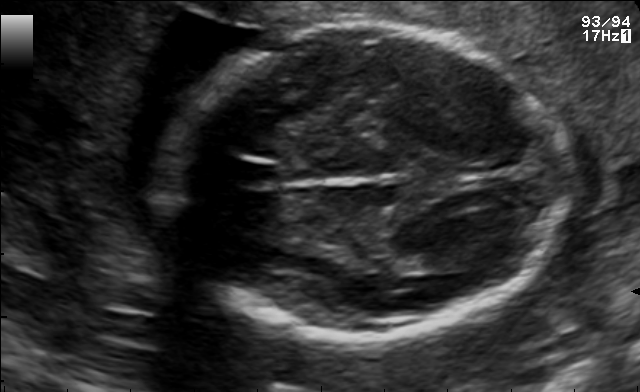
In this fetal brain, trans-thalamic plane, give the bounding box of the fetal head.

[155,27,567,339]